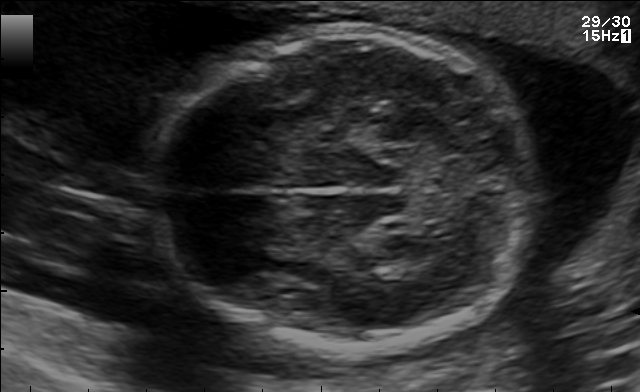
Fetal brain, trans-thalamic plane. Give [x1,y1,x2,y2] bounding boxes for each visible structure among: fetal head, CSP, LV.

Head: [151,31,538,350]